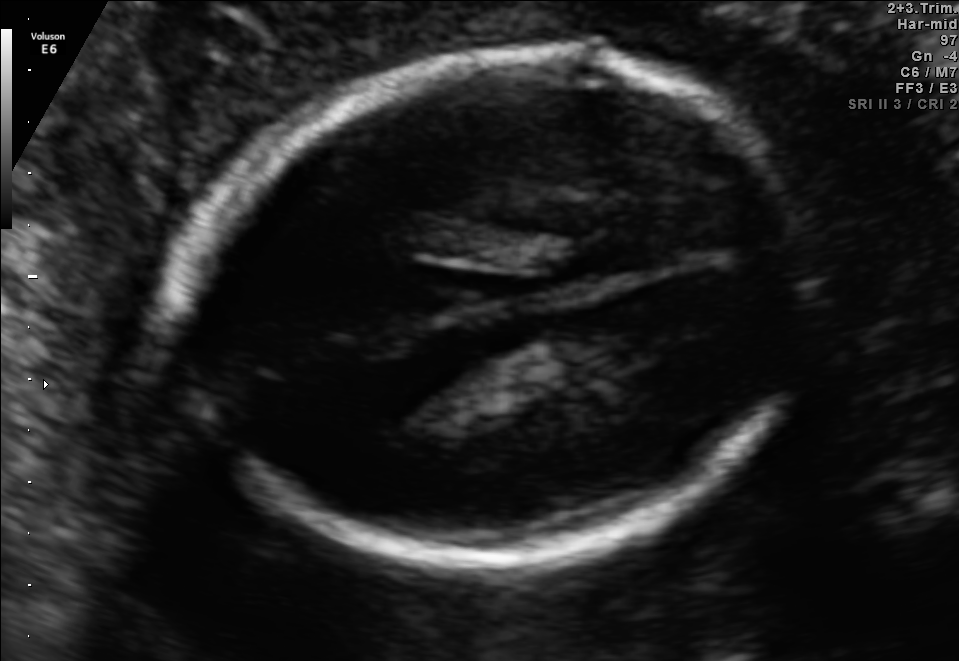
In this fetal brain, trans-thalamic plane, give the bounding box of the fetal head.

[183,48,814,567]